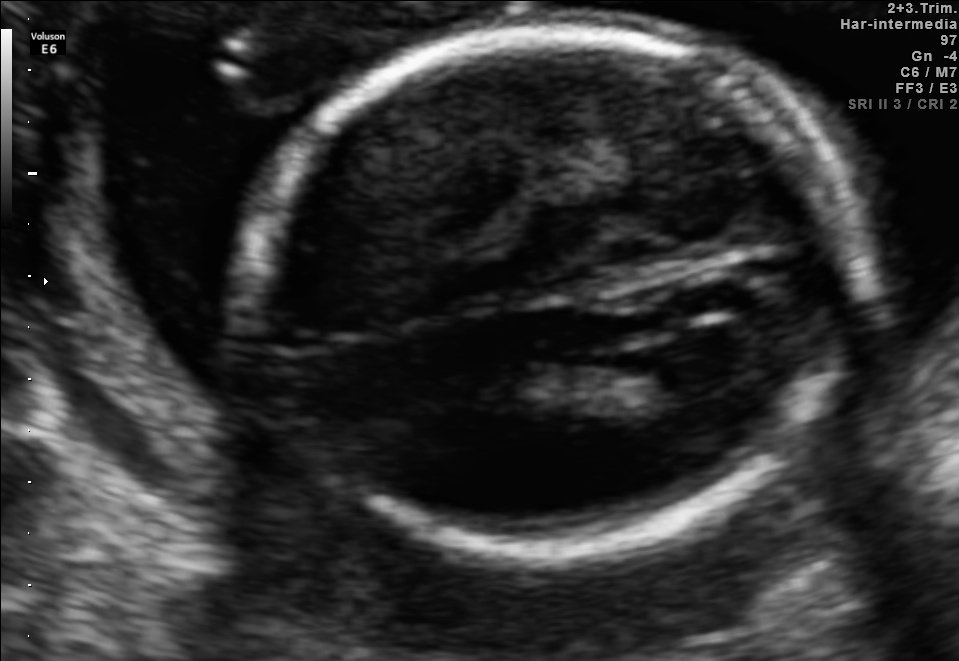
Fetal brain, trans-ventricular plane. Locate the fetal head and, if visible, the cavum septum pellucidum (CSP) and lateral ventricle (LV). Give bounding boxes as [x1,y1,x2,y2].

Head: [222,20,869,563]